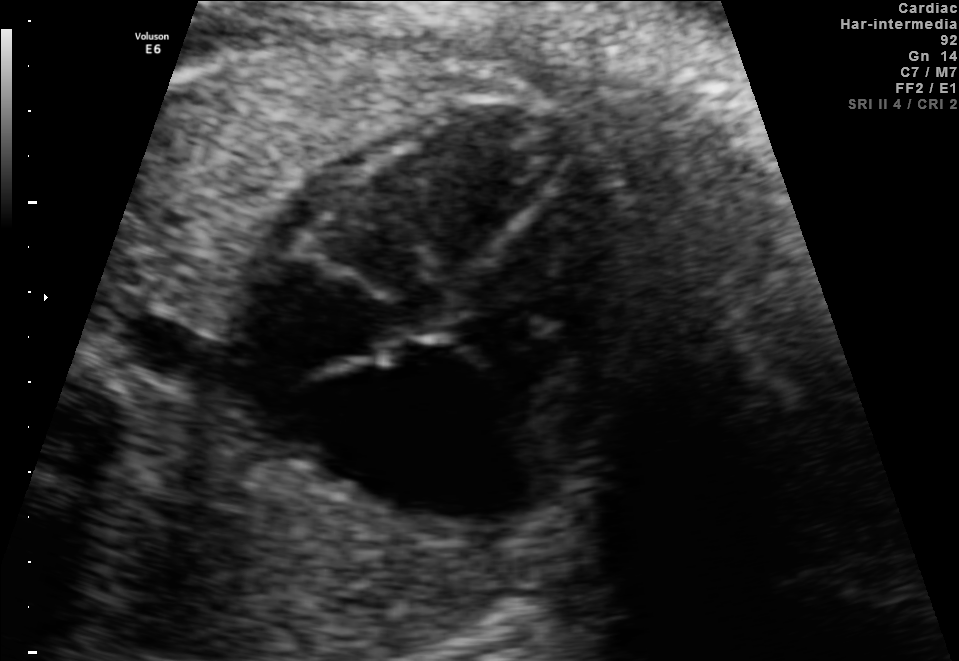
Identify the standard plane in this ultrasound image: fetal abdomen, fetal brain, fetal femur, fetal thorax, maternal cervix, or other. If it's fetal brain and one of the three standard brain planes (trans-thalamic, trans-cerebellum, trans-ventricular), name which.

Fetal thorax